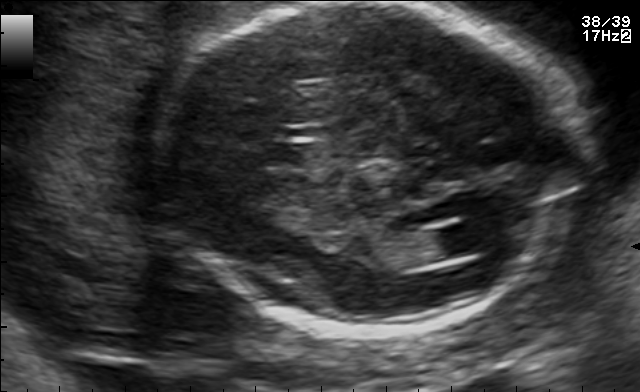
Fetal brain, trans-ventricular plane. Locate the lateral ventricle.

Lateral ventricle: [423,217,494,262]